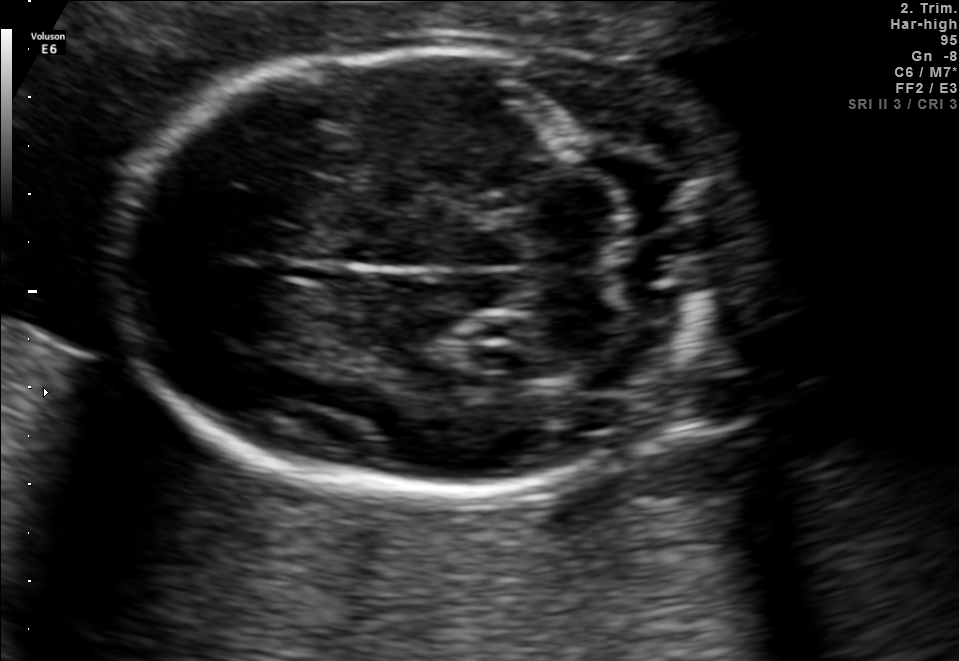
Fetal brain, trans-cerebellum plane. Where is the fetal head?

Head bounding box: [111,50,752,491]